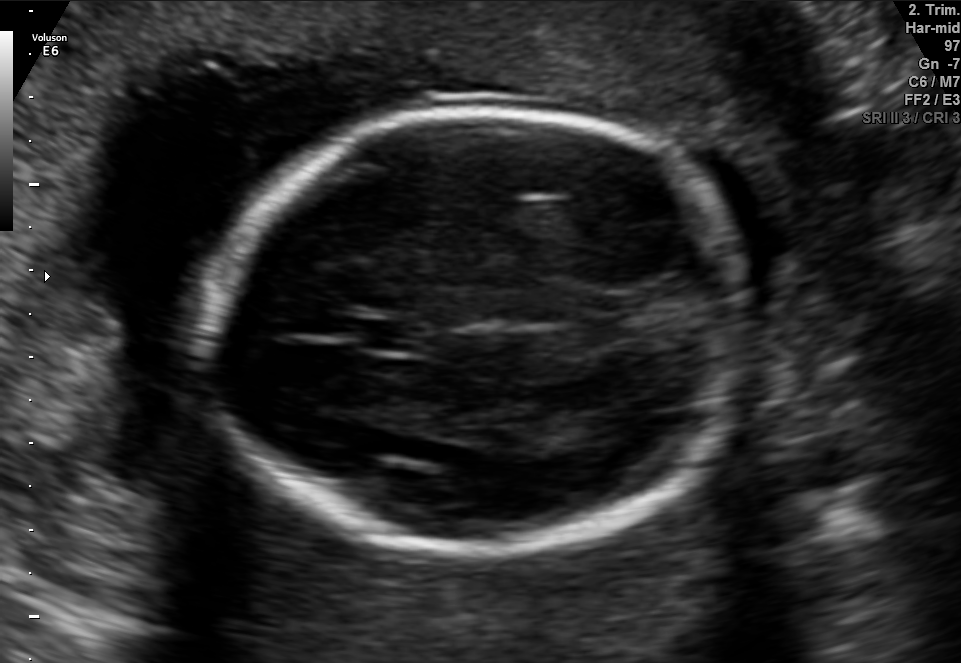
Fetal brain, trans-thalamic plane. Give [x1,y1,x2,y2] bounding boxes for each visible structure among: fetal head, CSP, LV.

Head: [208,107,751,558]
CSP: [358,317,425,352]